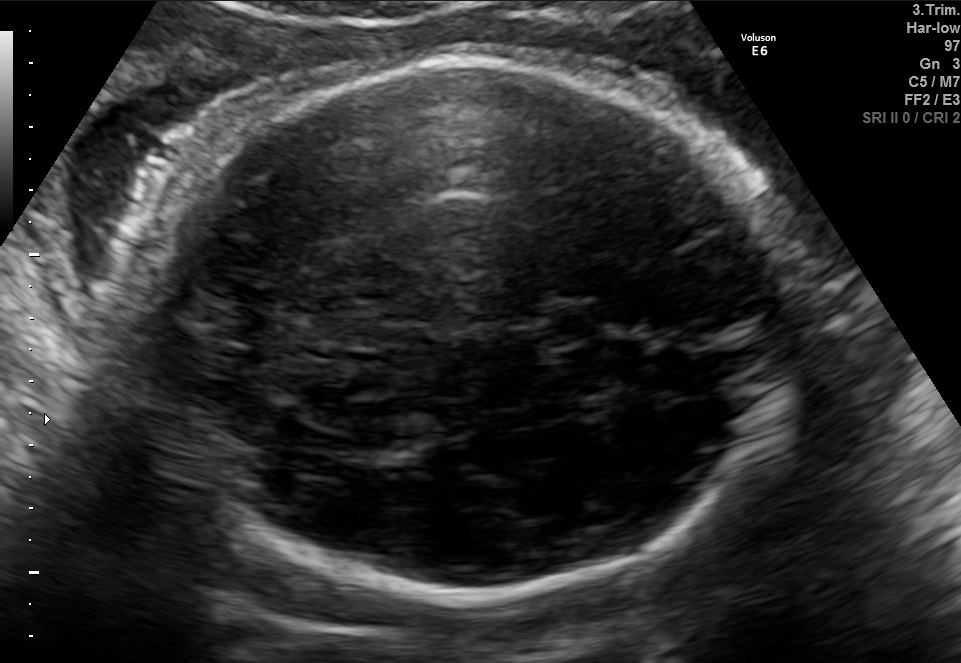
Fetal brain, trans-thalamic plane. Give [x1,y1,x2,y2] bounding boxes for each visible structure among: fetal head, CSP, LV.

Head: [130,63,797,598]
CSP: [539,296,616,350]